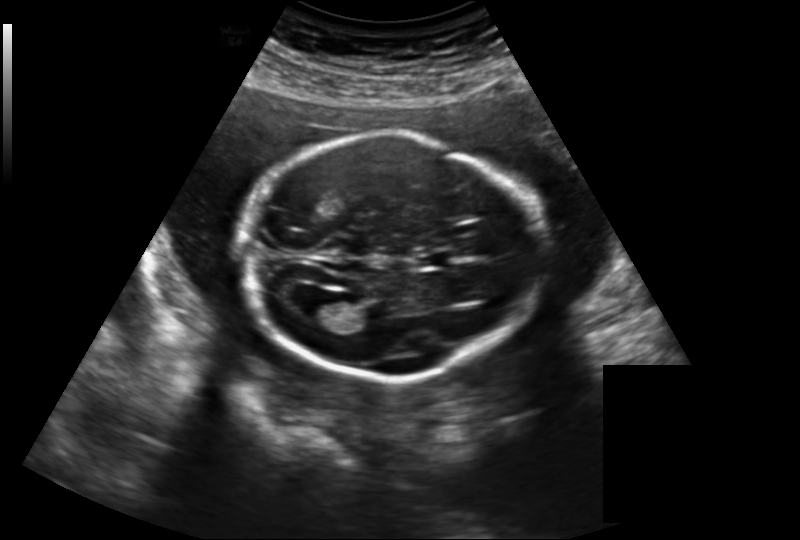
What is the fetal head circumference? Image width is 175.2 mm.

195.9 mm